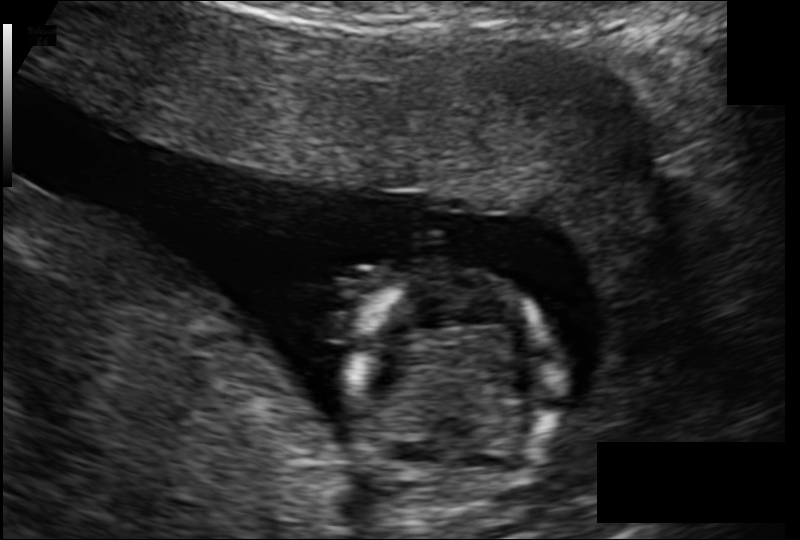
What is the fetal head circumference? Image width is 98.6 mm.

93.3 mm